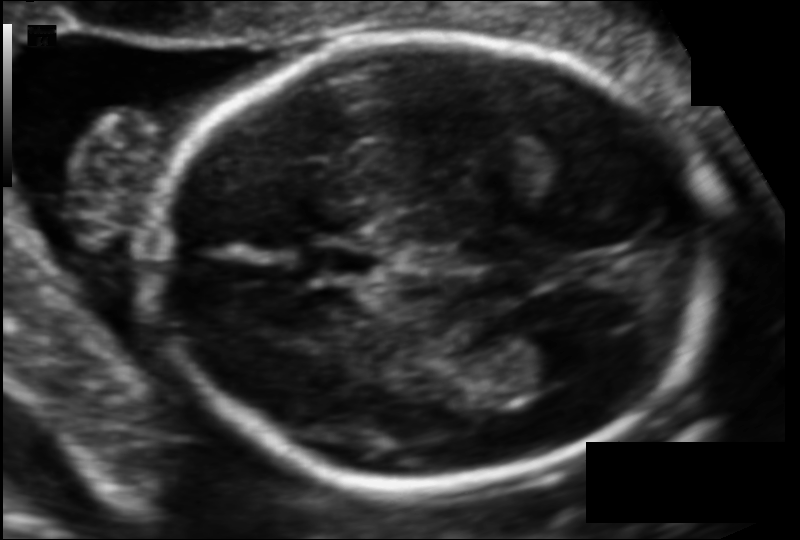
In this fetal head ultrasound, give the bounding box of the fetal head. Image width: 81.4 mm.

[153,34,714,488]